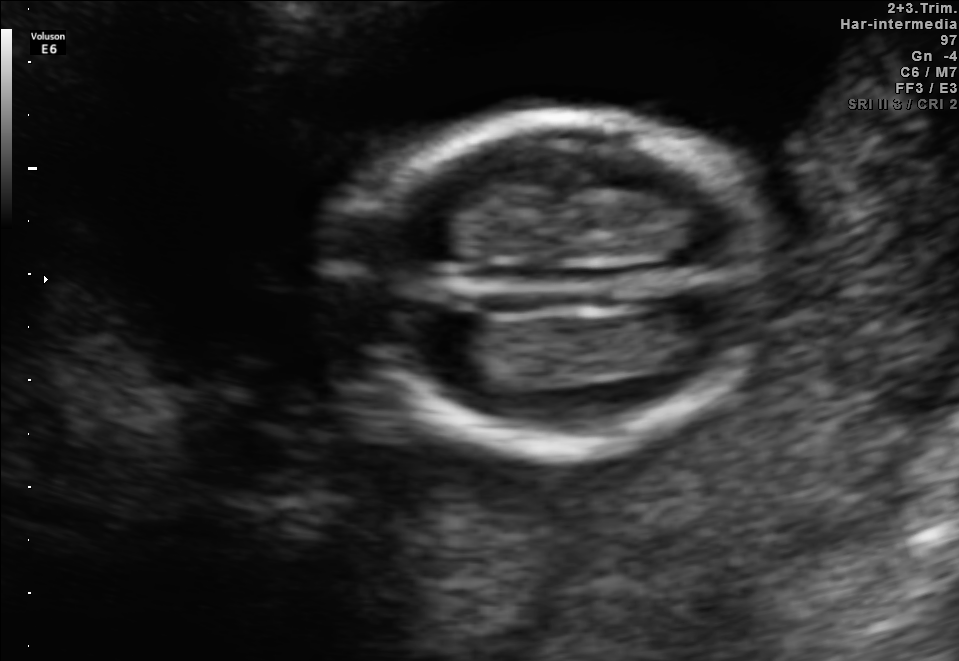
In this fetal brain, trans-thalamic plane, give the bounding box of the fetal head.

[331,111,778,450]